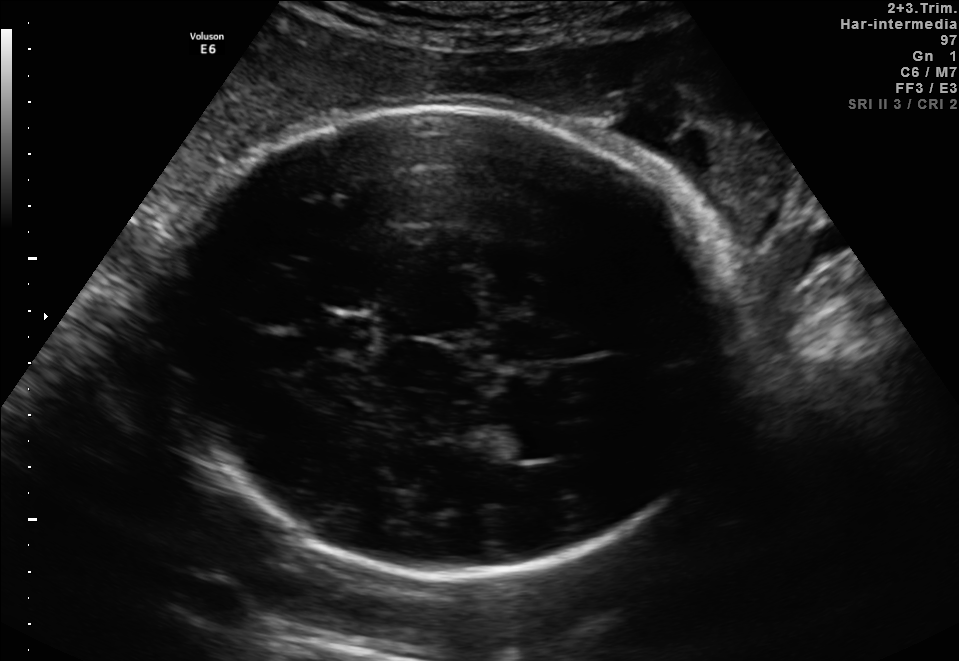
Fetal brain, trans-thalamic plane. Where is the cavum septum pellucidum?

CSP bounding box: [315,314,374,349]